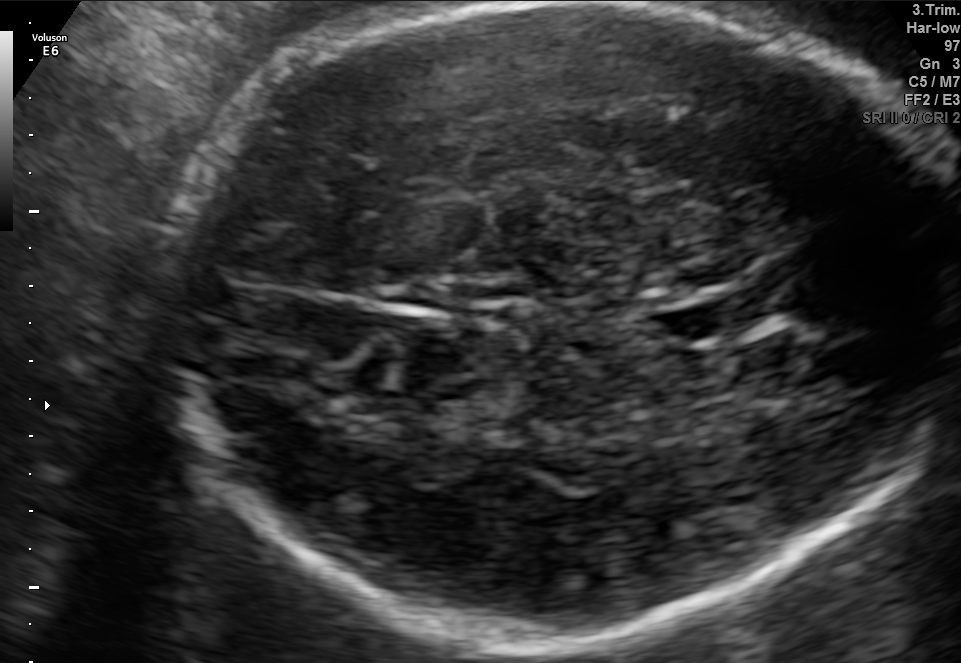
Fetal brain, trans-thalamic plane. Give [x1,y1,x2,y2] bounding boxes for each visible structure among: fetal head, CSP, LV.

Head: [169,3,952,650]
CSP: [663,296,746,343]